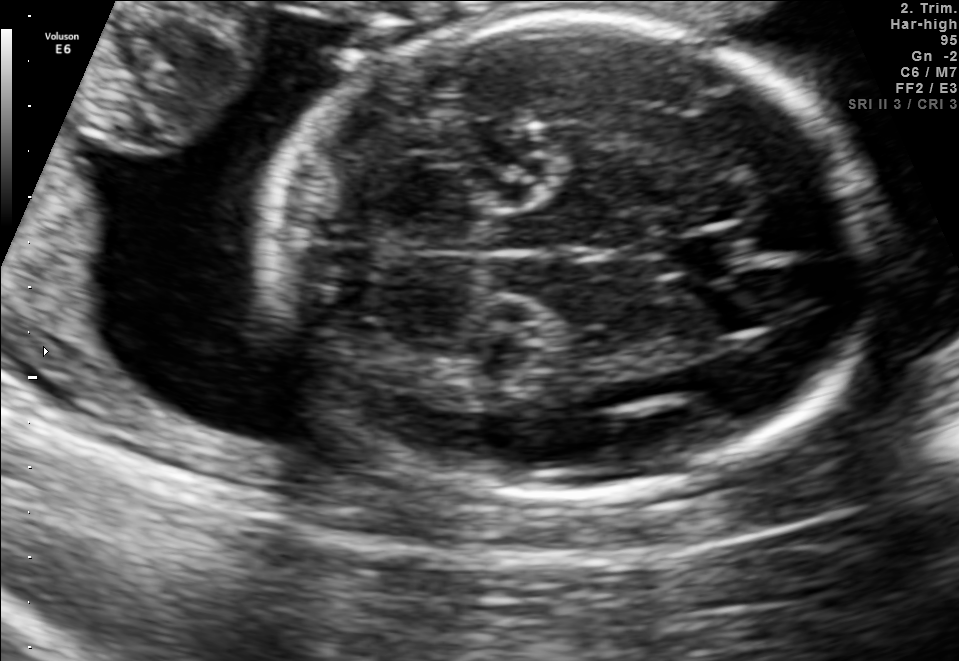
Fetal brain, trans-cerebellum plane. Give [x1,y1,x2,y2] bounding boxes for each visible structure among: fetal head, CSP, LV.

Head: [264,14,865,495]
CSP: [667,219,754,289]